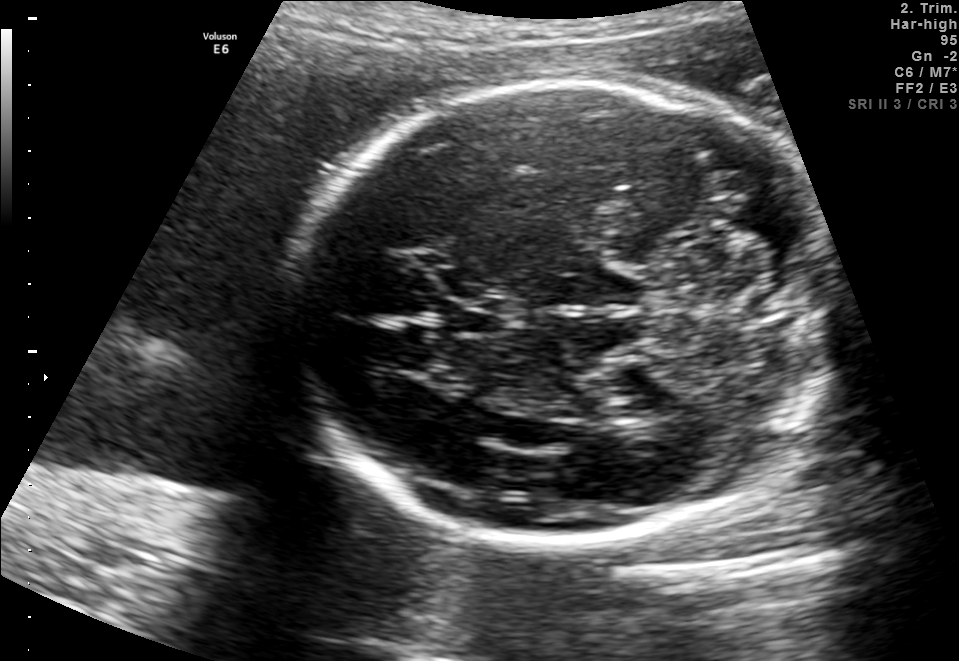
Fetal brain, trans-cerebellum plane. Locate the cavum septum pellucidum.

CSP: [447,298,508,335]